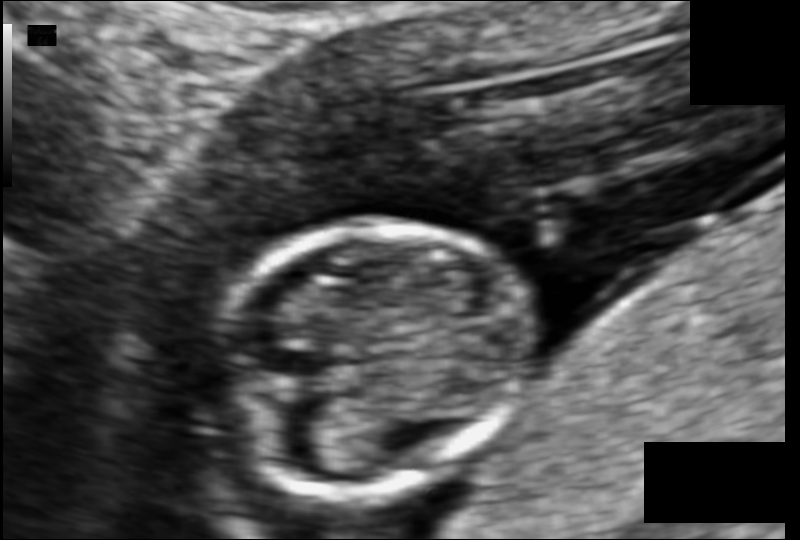
Estimate the fetal head circumference from this 2D ultrasound.

Head circumference: 73.7 mm (image width 62.1 mm).